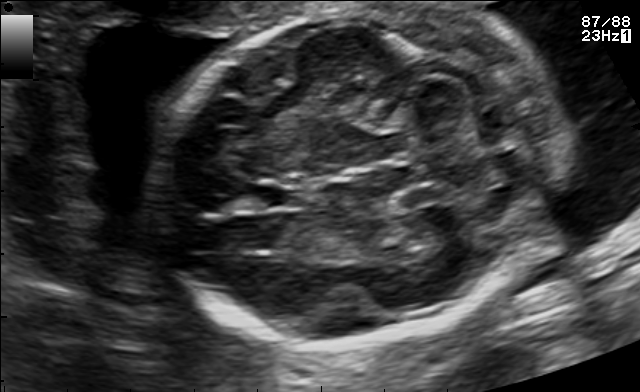
Fetal brain, trans-cerebellum plane. Give [x1,y1,x2,y2] bounding boxes for each visible structure among: fetal head, CSP, LV.

Head: [153,9,564,345]
CSP: [245,183,301,209]